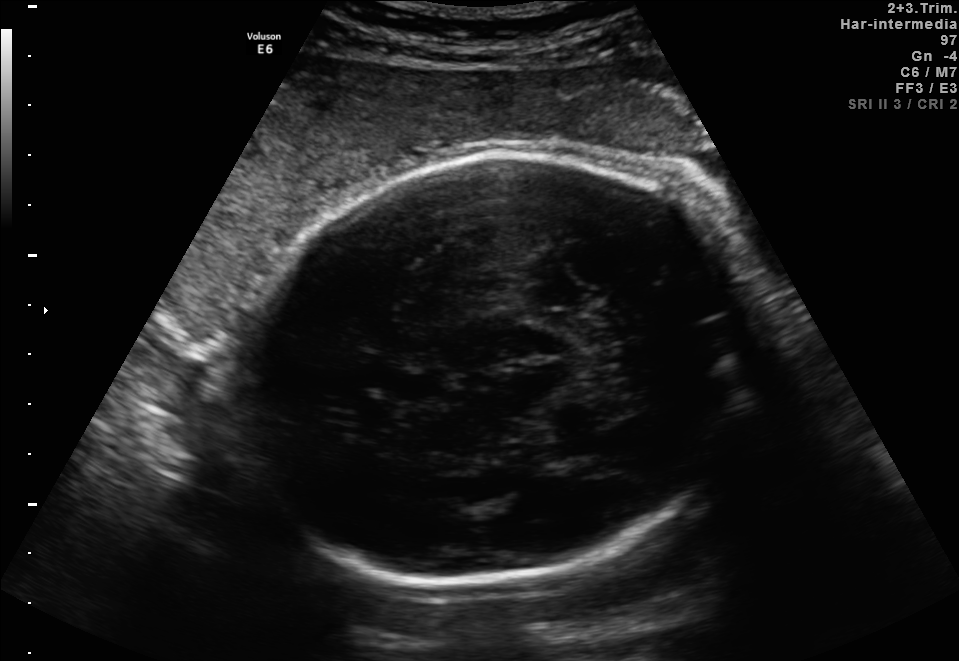
In this fetal brain, trans-thalamic plane, give bounding boxes for the head outline, cavum septum pellucidum (CSP), and lateral ventricle (LV), where visible.

Head: [227,151,756,584]